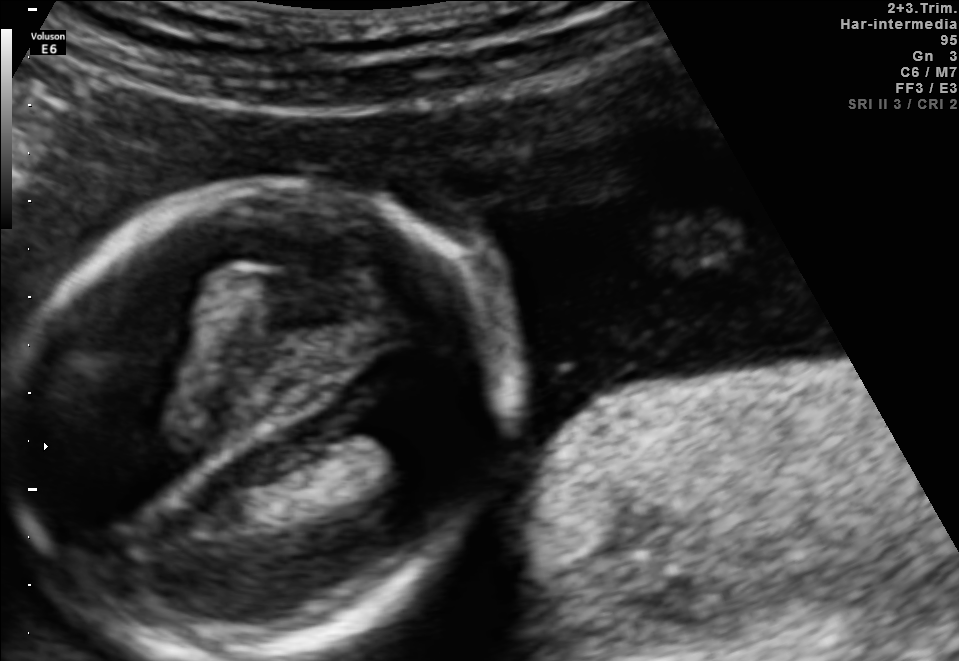
Classify this ultrasound image as one of these — fetal abdomen, fetal brain, fetal femur, fetal thorax, maternal cervix, or other. If it's fetal brain and one of the three standard brain planes (trans-thalamic, trans-cerebellum, trans-ventricular), name which.

Fetal brain